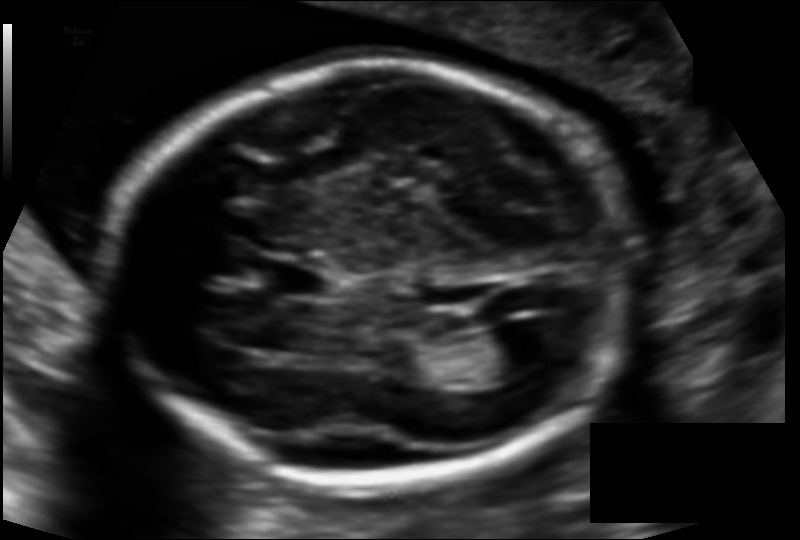
Fetal head ultrasound. Image width: 96.7 mm. Locate the fetal head and, if visible, the cavum septum pellucidum (CSP) and lateral ventricle (LV). Give bounding boxes as [x1,y1,x2,y2].

Head: [110,63,626,484]
CSP: [259,256,330,300]
Lateral ventricle: [467,318,554,385]